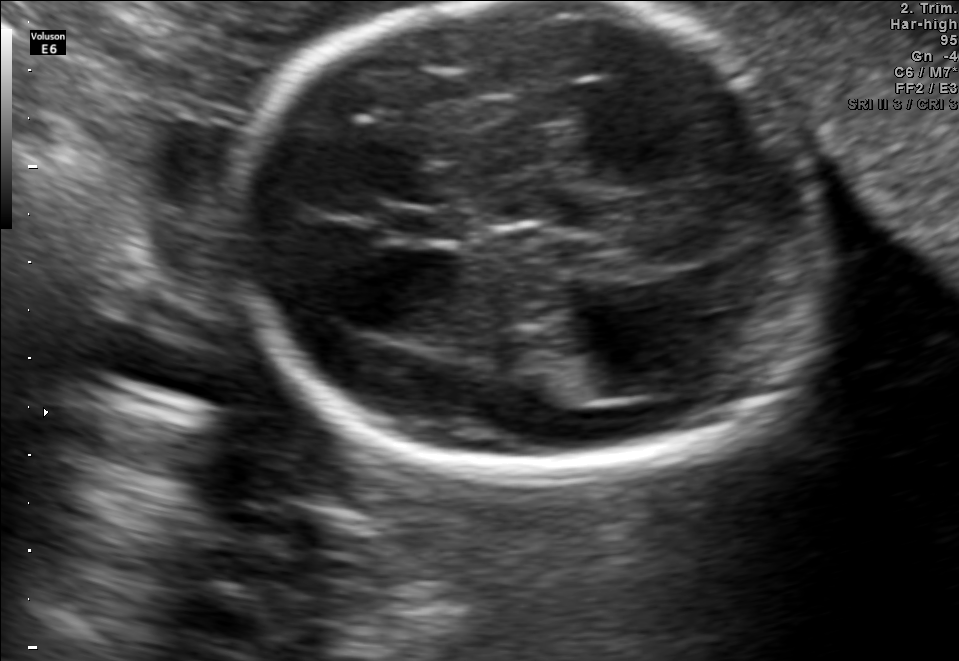
Fetal brain, trans-thalamic plane. Where is the lateral ventricle?

Lateral ventricle bounding box: [551,342,677,404]